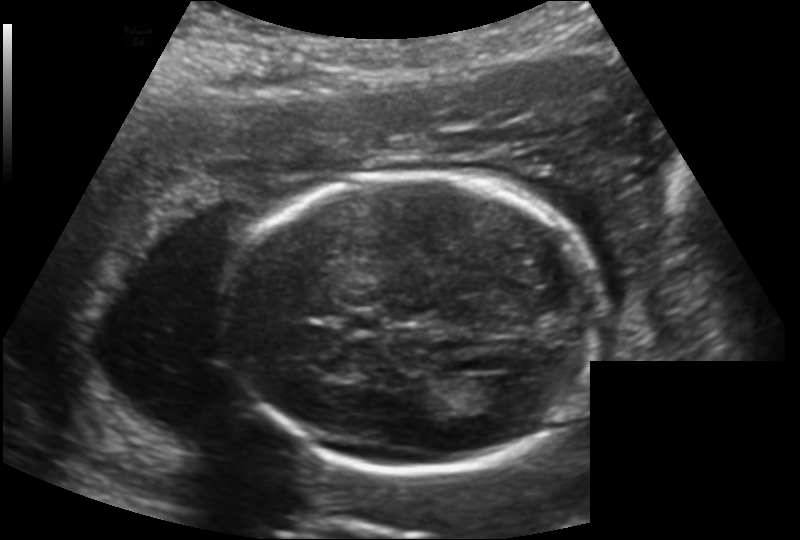
Measure the fetal head circumference shown in this ultrasound image. Image width: 135.0 mm.

Head circumference: 184.8 mm.